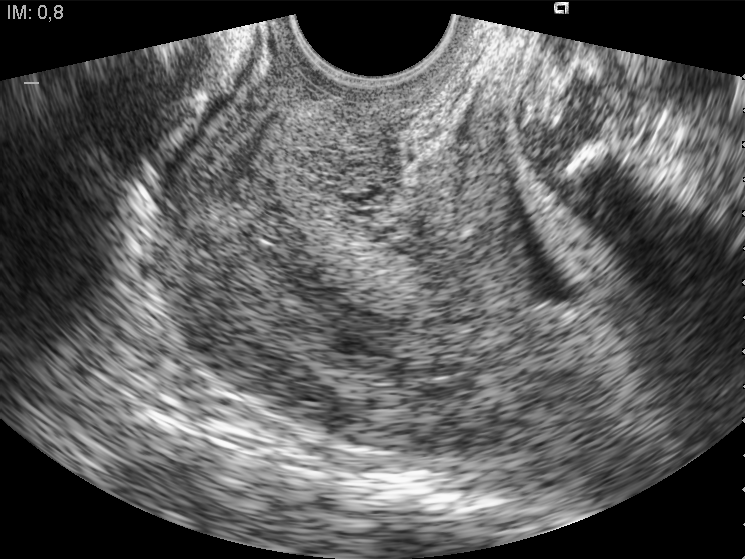
Identify the standard plane in this ultrasound image: fetal abdomen, fetal brain, fetal femur, fetal thorax, maternal cervix, or other. If it's fetal brain and one of the three standard brain planes (trans-thalamic, trans-cerebellum, trans-ventricular), name which.

Maternal cervix